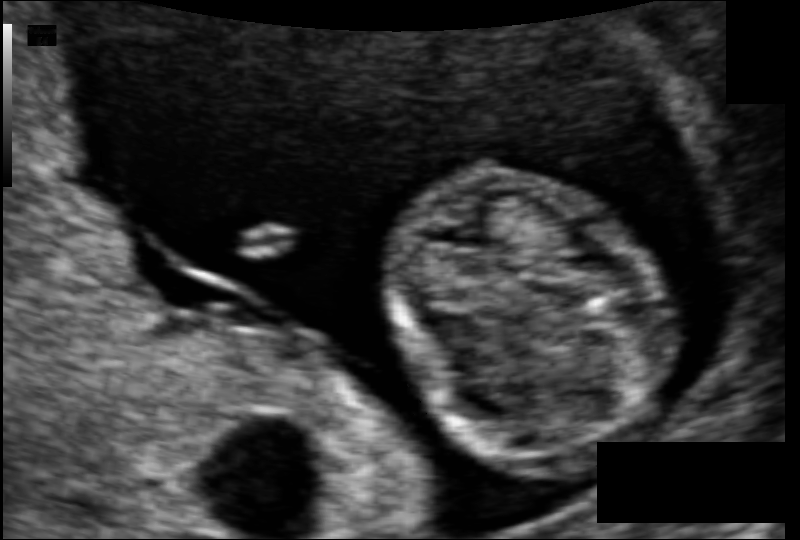
Fetal head ultrasound. Image width: 59.6 mm. Give [x1,y1,x2,y2] bounding boxes for each visible structure among: fetal head, CSP, LV.

Head: [387,163,668,460]